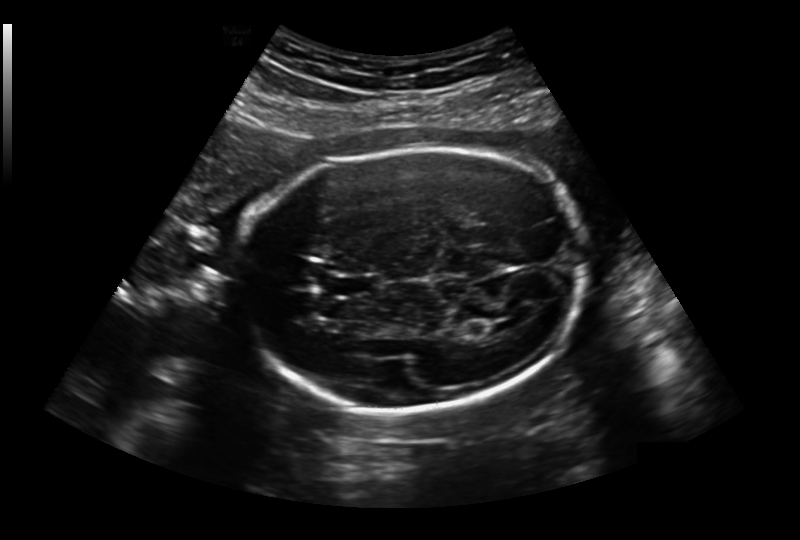
Fetal head ultrasound. Image width: 188.7 mm. Locate the cavum septum pellucidum.

CSP: [333,273,376,296]